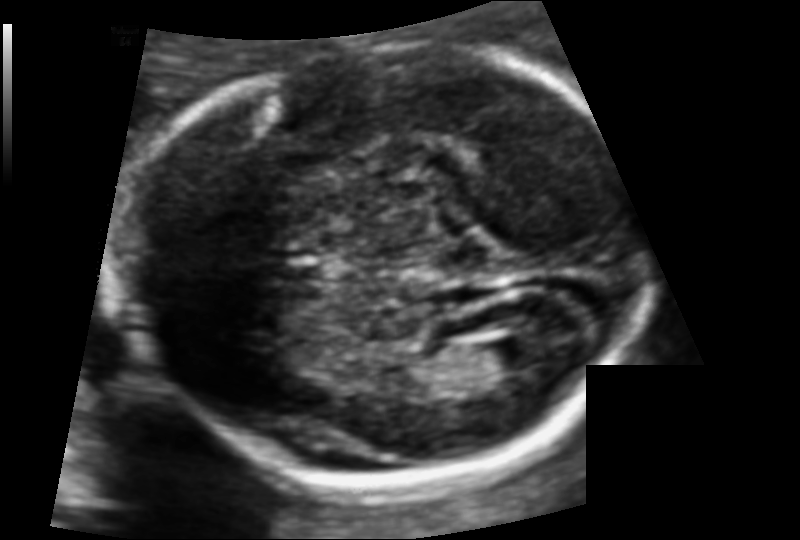
In this fetal head ultrasound, give bounding boxes for the head outline, cavum septum pellucidum (CSP), and lateral ventricle (LV), where visible. Image width: 84.2 mm.

Head: [128,51,649,492]
Lateral ventricle: [471,330,543,382]